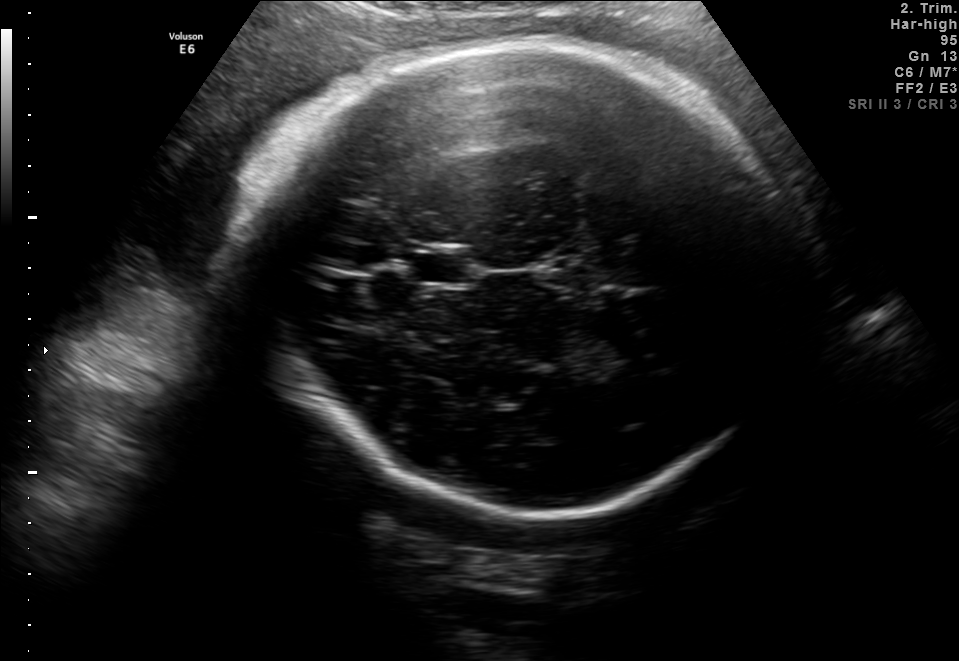
Fetal brain, trans-thalamic plane. Give [x1,y1,x2,y2] bounding boxes for each visible structure among: fetal head, CSP, LV.

Head: [229,48,800,509]
CSP: [414,250,471,283]